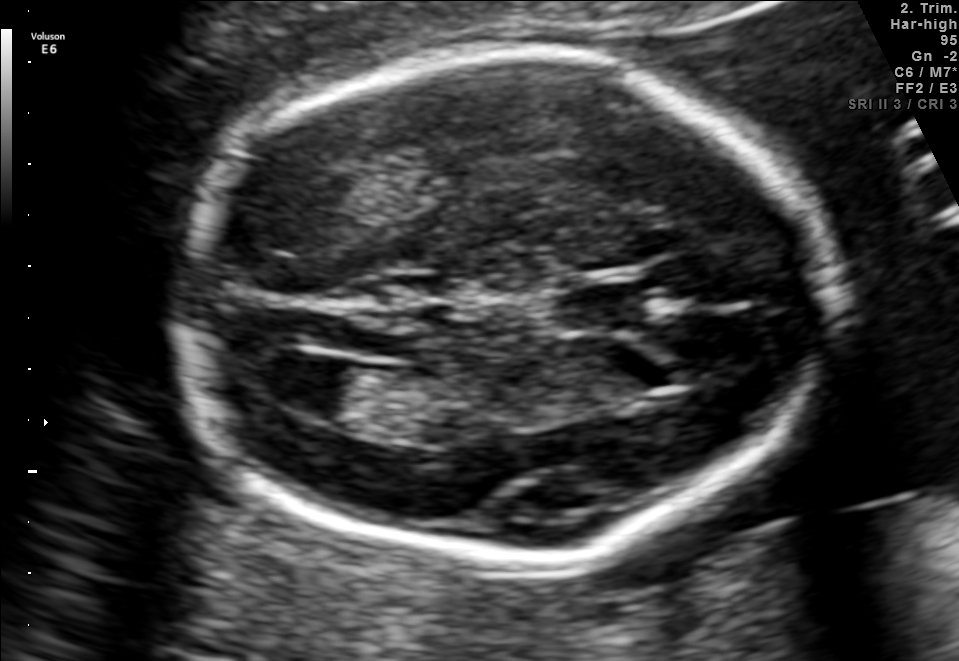
Identify the standard plane in this ultrasound image: fetal abdomen, fetal brain, fetal femur, fetal thorax, maternal cervix, or other. If it's fetal brain and one of the three standard brain planes (trans-thalamic, trans-cerebellum, trans-ventricular), name which.

Fetal brain (trans-ventricular plane)